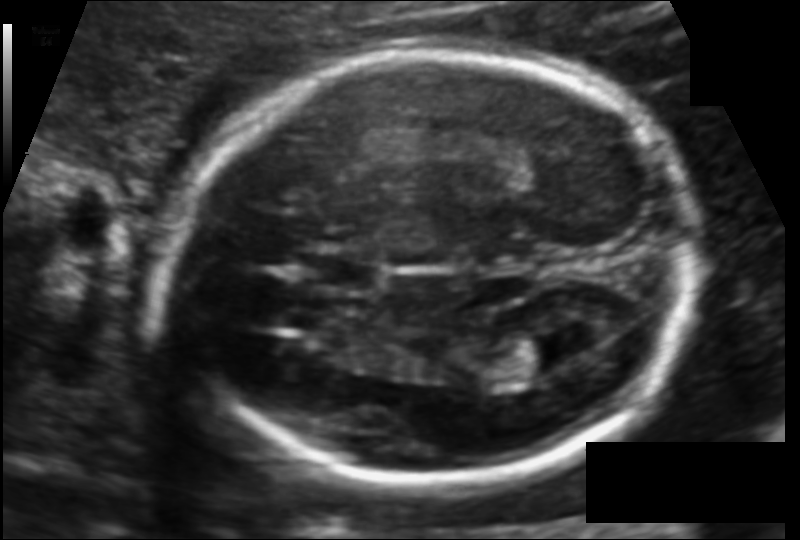
Fetal head ultrasound. Image width: 90.0 mm. Where is the fetal head?

Head bounding box: [160,51,698,484]